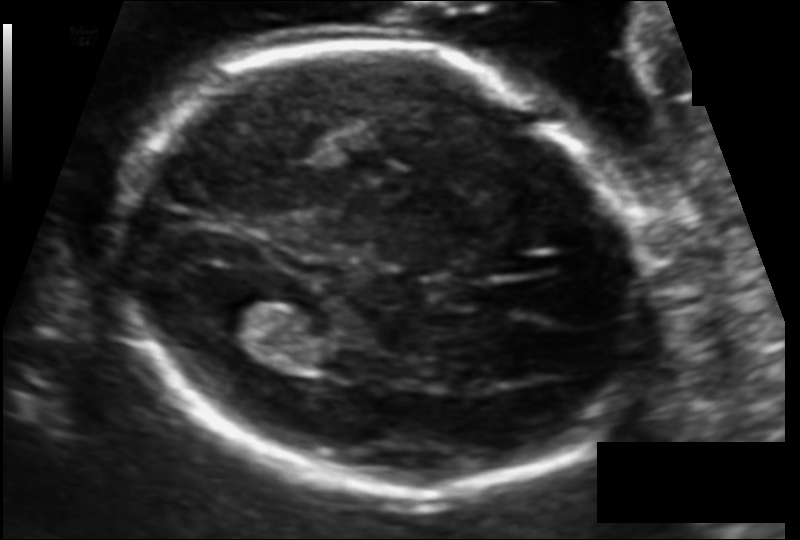
Fetal head ultrasound. Image width: 92.8 mm. Locate the fetal head.

Head: [113,44,652,493]